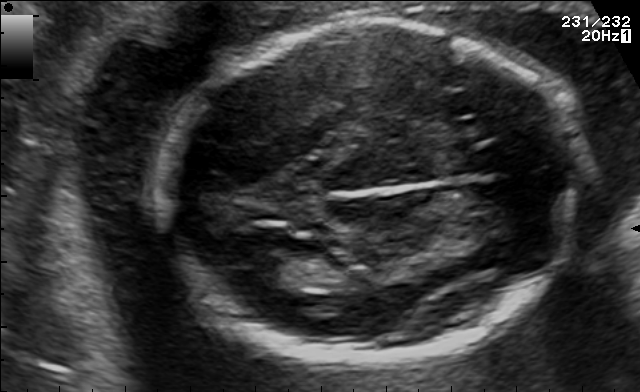
Fetal brain, trans-thalamic plane. Where is the lateral ventricle?

Lateral ventricle bounding box: [241,248,314,290]